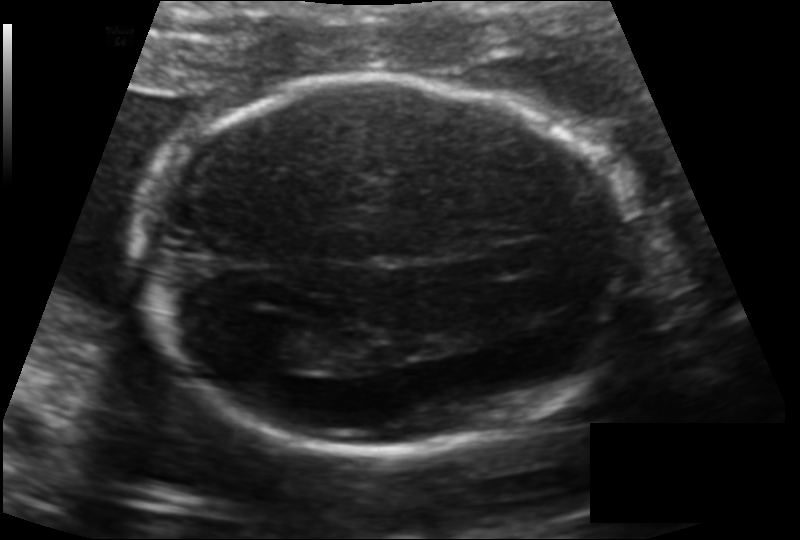
Estimate the fetal head circumference from this 2D ultrasound.

Head circumference: 192.5 mm (image width 107.0 mm).